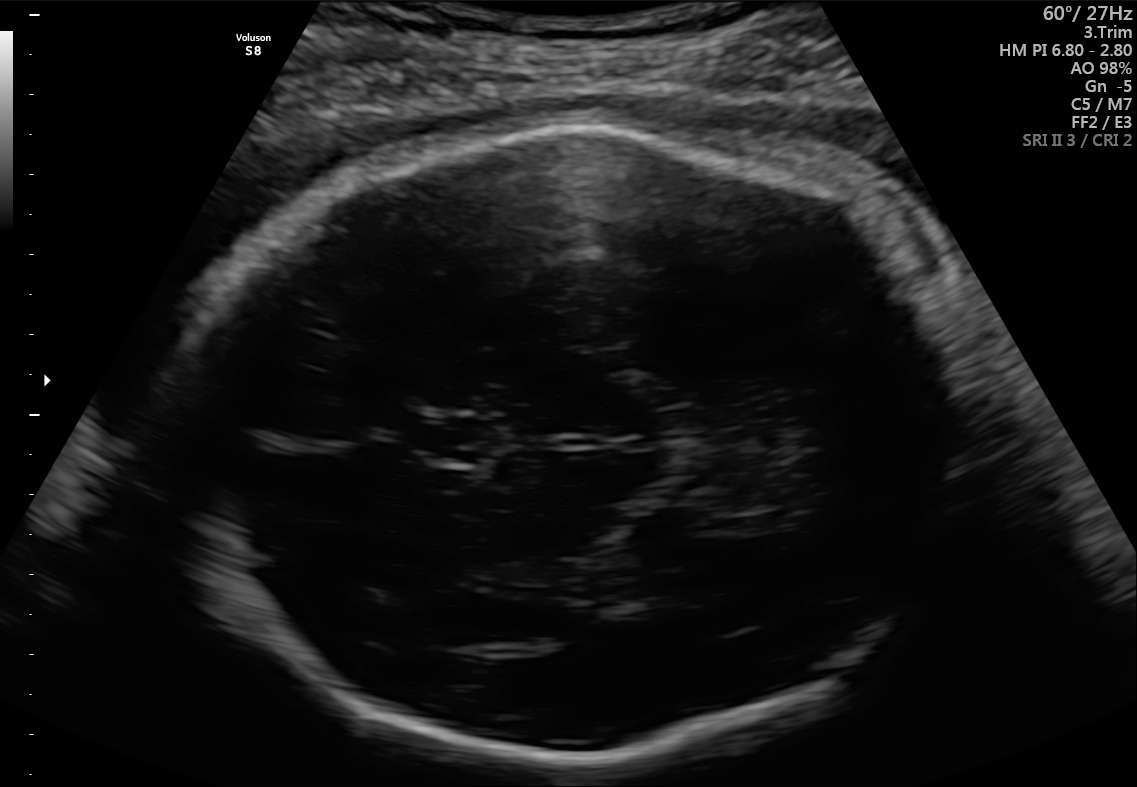
Fetal brain, trans-thalamic plane. Locate the cavum septum pellucidum.

CSP: [418,417,488,464]